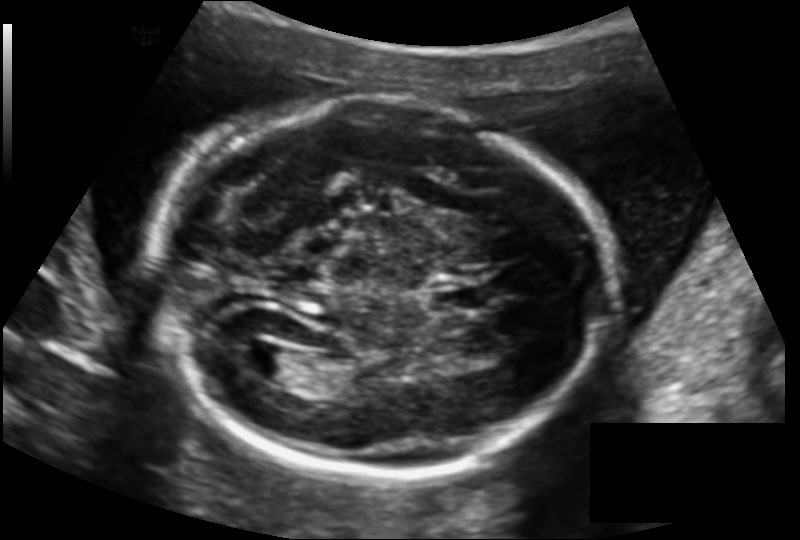
Fetal head ultrasound. Image width: 116.1 mm. Where is the cavum septum pellucidum?

CSP bounding box: [433,284,485,312]